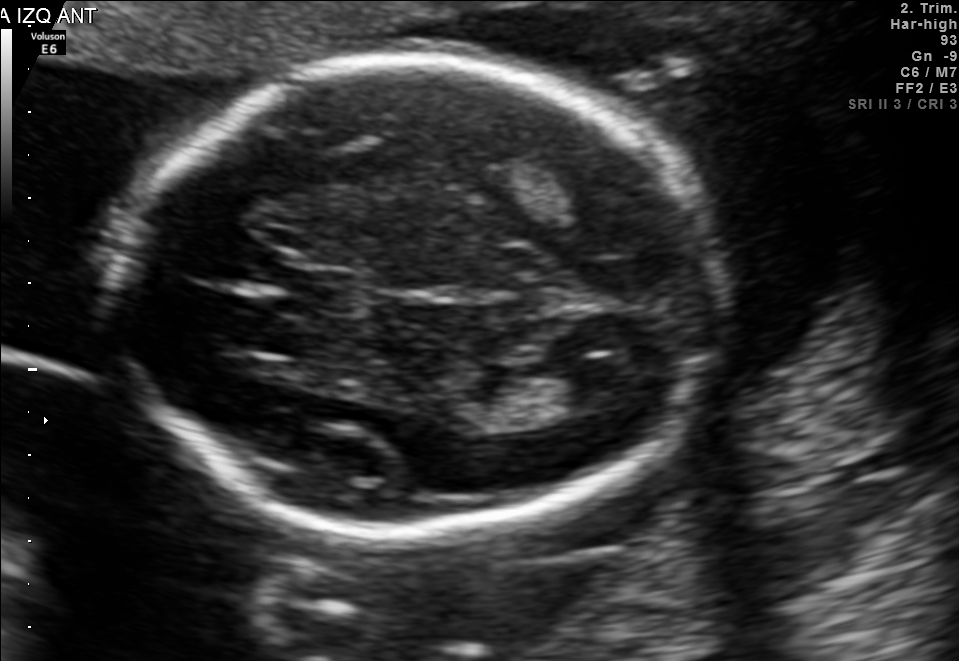
In this fetal brain, trans-thalamic plane, give the bounding box of the lateral ventricle.

[529,349,631,425]